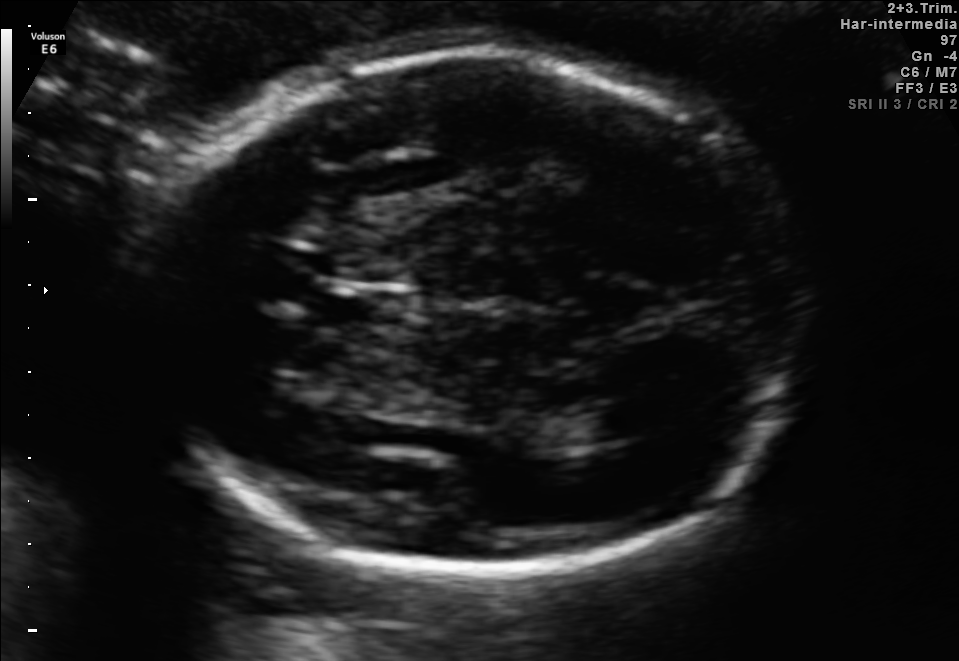
Fetal brain, trans-thalamic plane. Locate the fetal head.

Head: [150,50,801,583]